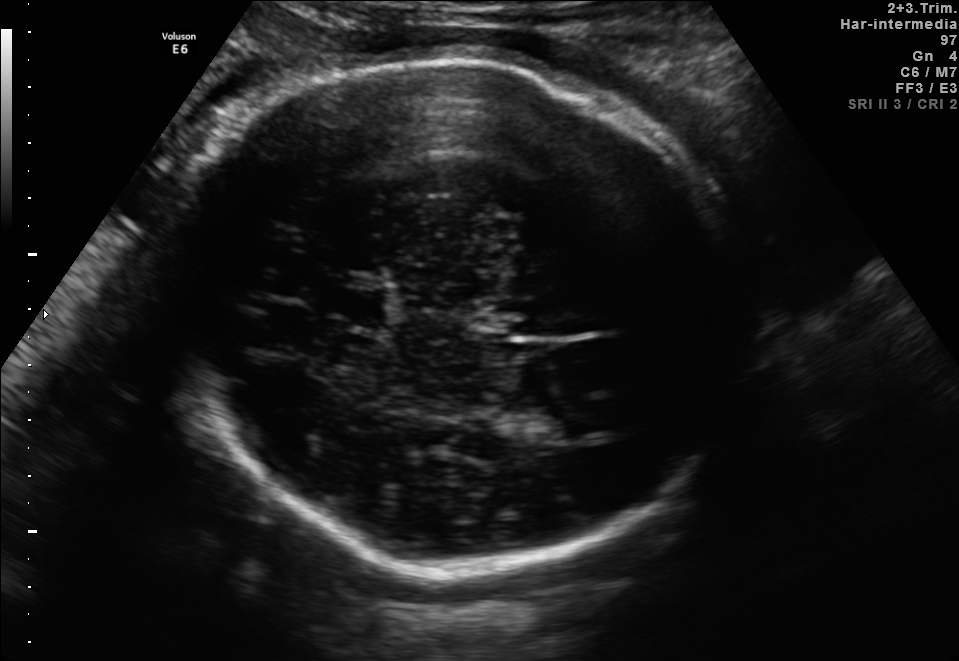
Fetal brain, trans-thalamic plane. Where is the lateral ventricle?

Lateral ventricle bounding box: [544,397,616,441]